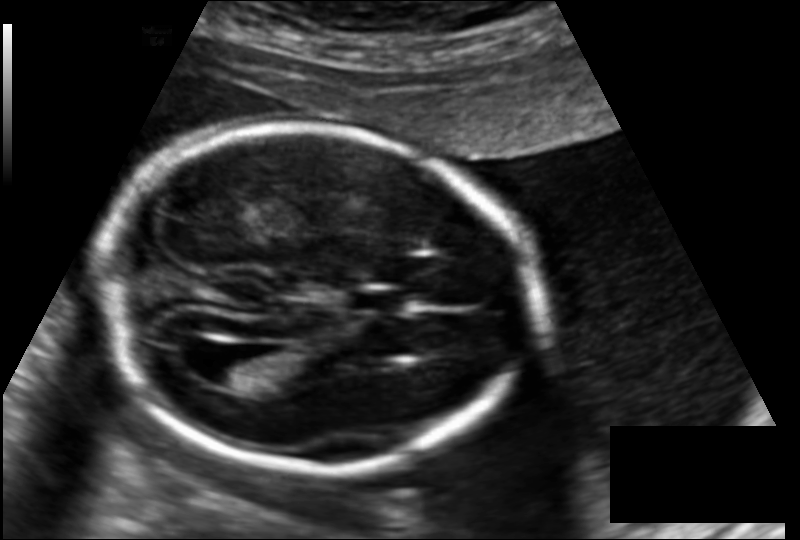
Fetal head ultrasound. Image width: 115.9 mm. Locate the fetal head.

Head: [96,126,536,470]